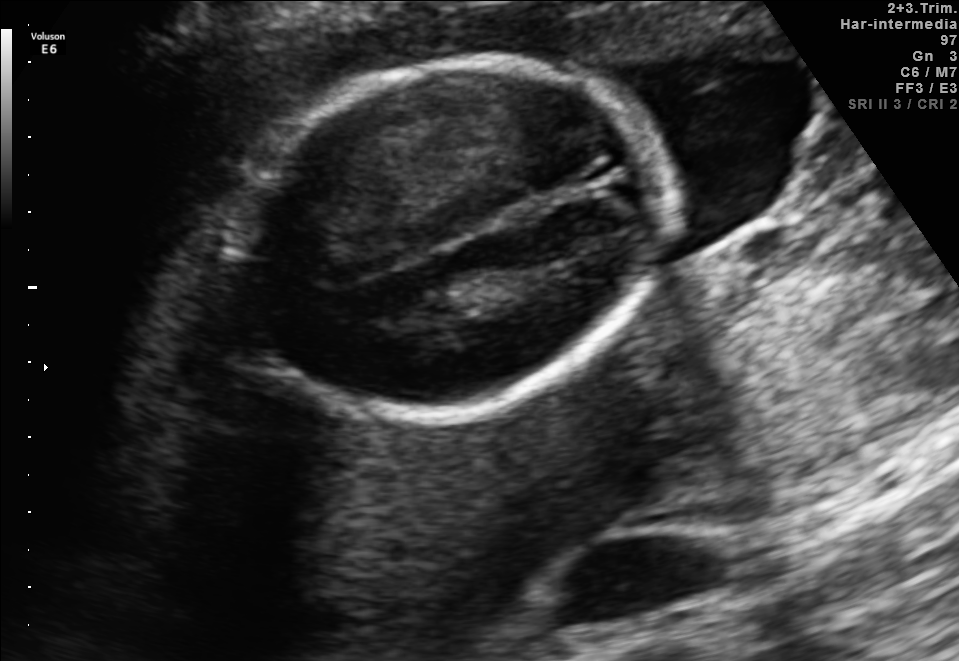
In this fetal brain, trans-thalamic plane, give the bounding box of the fetal head.

[231,61,668,414]